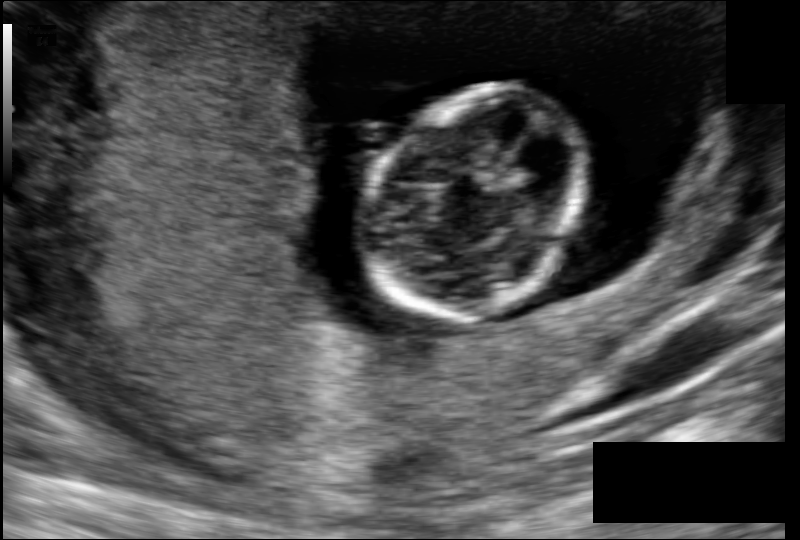
Measure the fetal head circumference shown in this ultrasound image. Image width: 86.3 mm.

Head circumference: 77.5 mm.